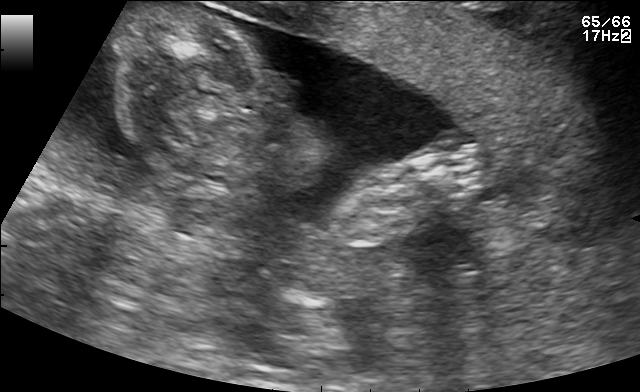
Identify the standard plane in this ultrasound image: fetal abdomen, fetal brain, fetal femur, fetal thorax, maternal cervix, or other. If it's fetal brain and one of the three standard brain planes (trans-thalamic, trans-cerebellum, trans-ventricular), name which.

Other